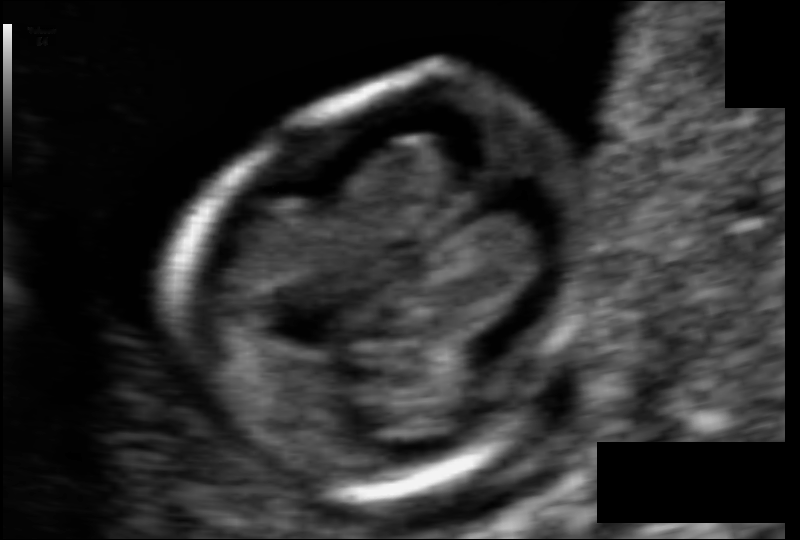
Measure the fetal head circumference shown in this ultrasound image. Image width: 44.1 mm.

Head circumference: 73.0 mm.